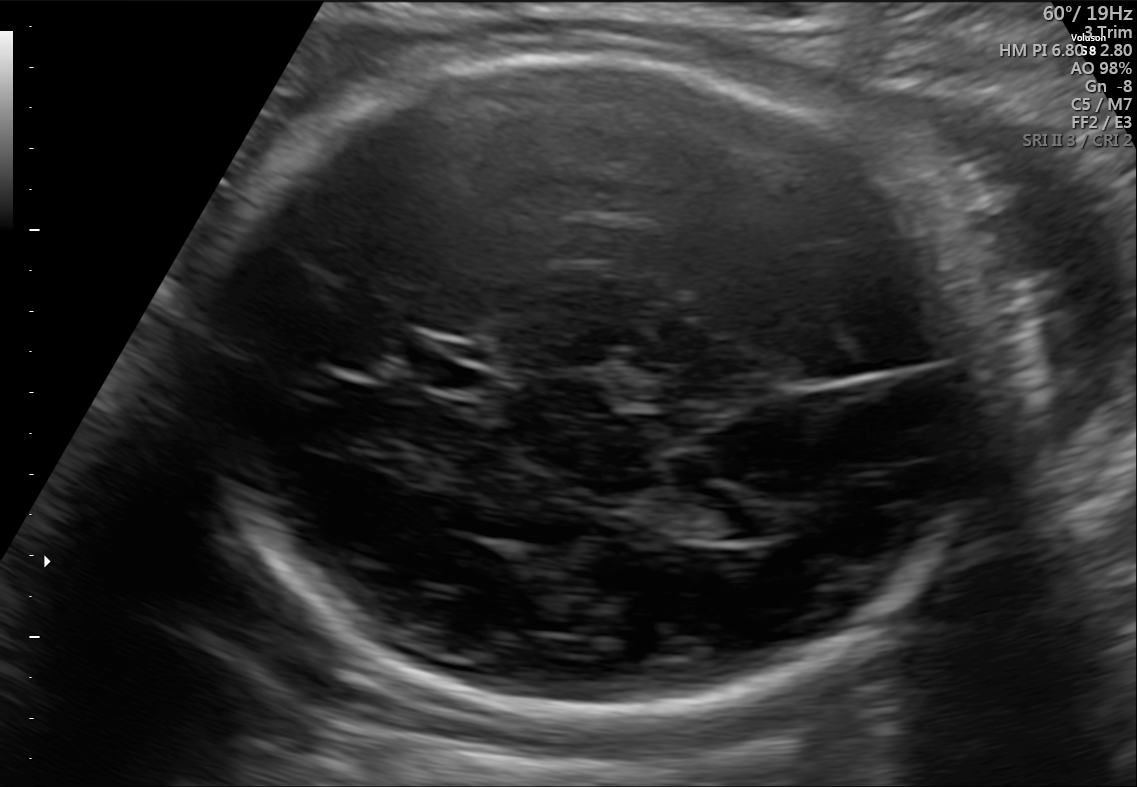
Fetal brain, trans-ventricular plane. Where is the fetal head?

Head bounding box: [173,51,988,736]